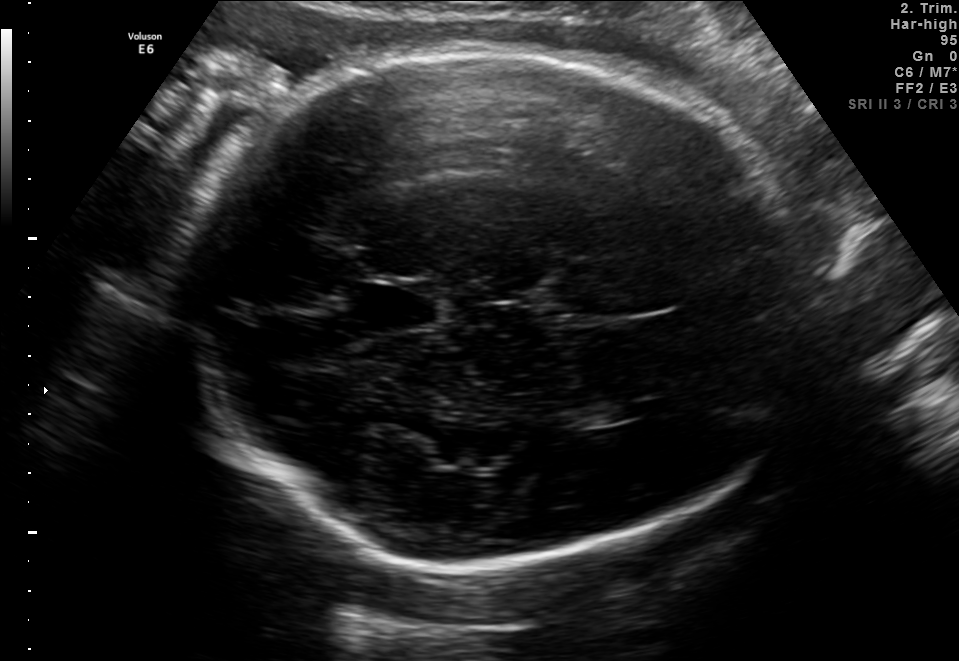
Which standard ultrasound plane is shown: fetal abdomen, fetal brain, fetal femur, fetal thorax, maternal cervix, or other? If it's fetal brain and one of the three standard brain planes (trans-thalamic, trans-cerebellum, trans-ventricular), name which.

Fetal brain (trans-thalamic plane)